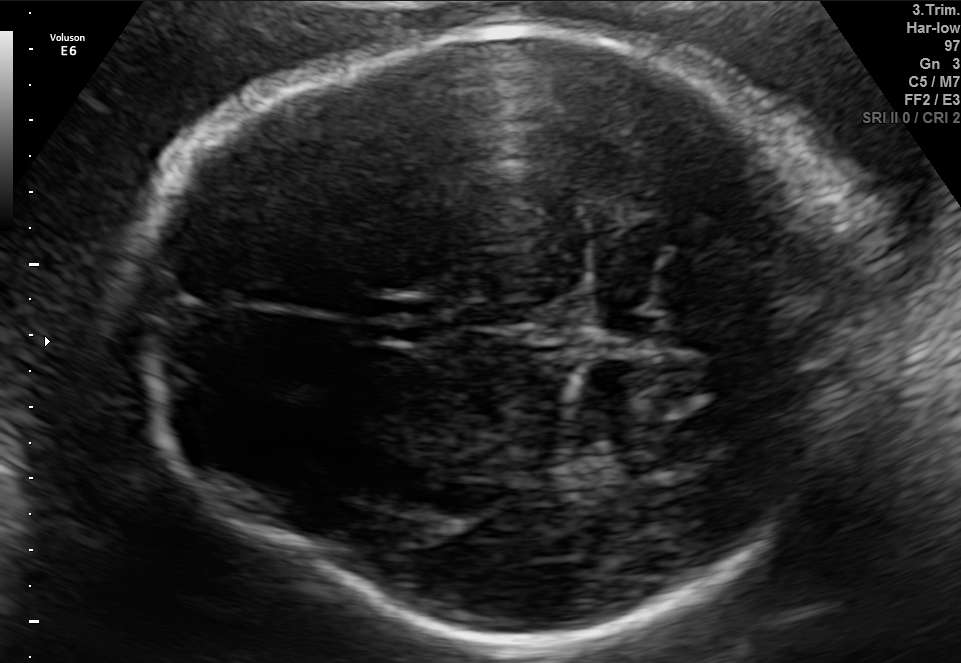
Fetal brain, trans-thalamic plane. Locate the fetal head.

Head: [122,26,903,645]